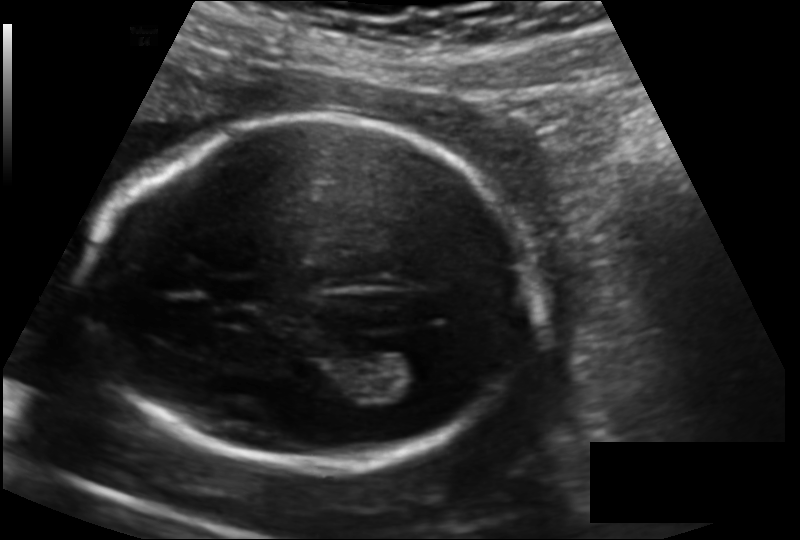
In this fetal head ultrasound, give the bounding box of the fetal head. Image width: 111.4 mm.

[86,118,529,465]